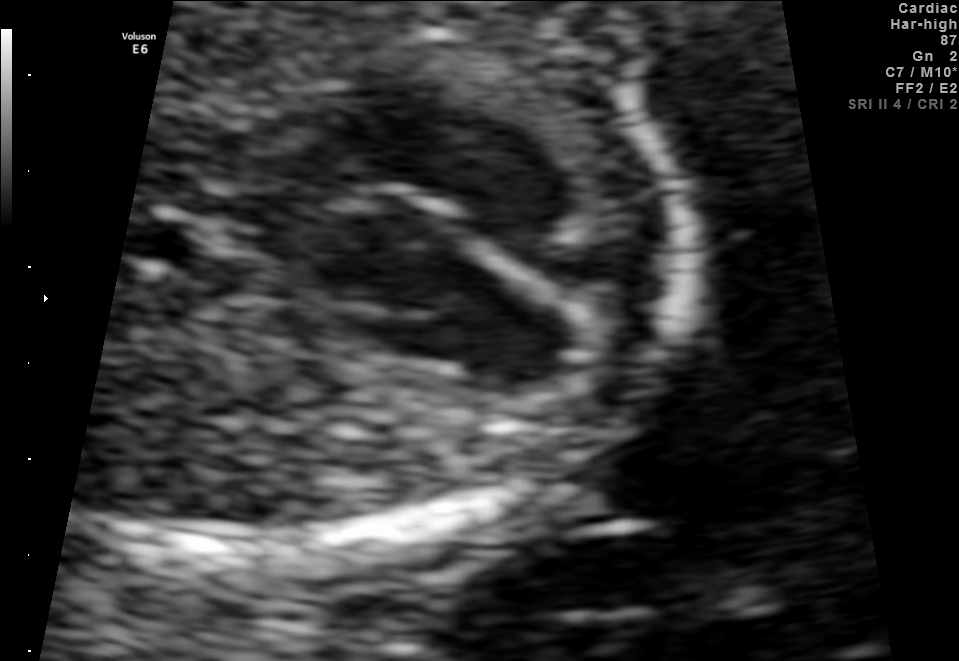
This is a 2D ultrasound frame. Does it show fetal abdomen, fetal brain, fetal femur, fetal thorax, maternal cervix, or other? If it's fetal brain and one of the three standard brain planes (trans-thalamic, trans-cerebellum, trans-ventricular), name which.

Fetal thorax